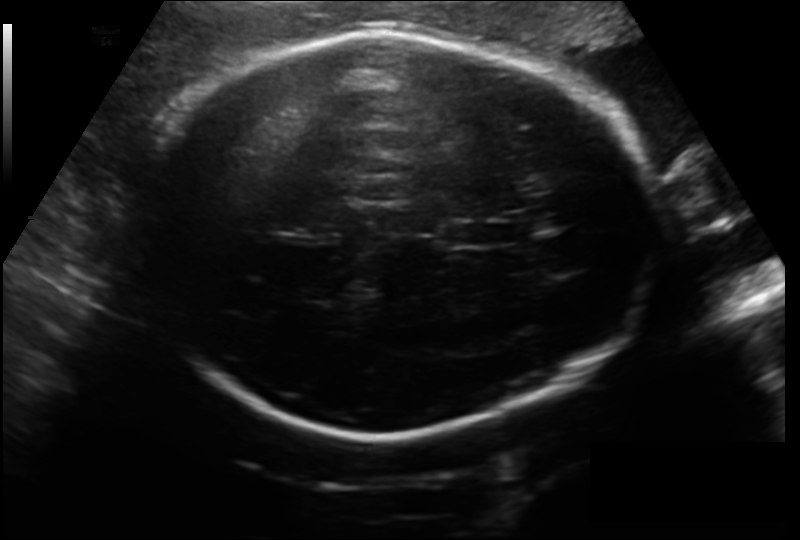
Fetal head ultrasound. Image width: 158.8 mm. Where is the cavum septum pellucidum?

CSP bounding box: [447,220,501,248]